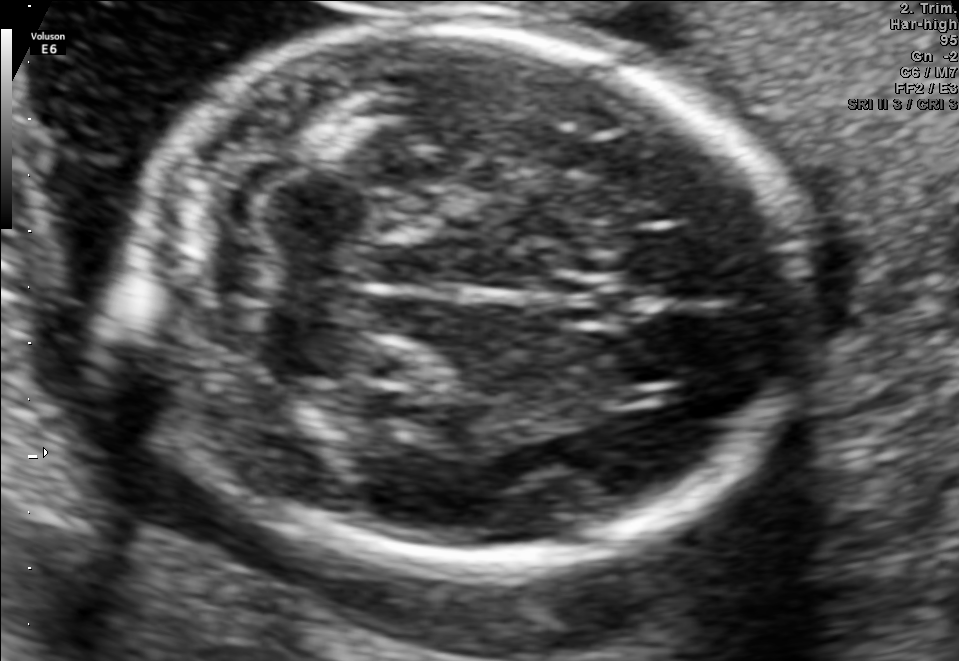
Fetal brain, trans-cerebellum plane. Locate the fetal head and, if visible, the cavum septum pellucidum (CSP) and lateral ventricle (LV). Give bounding boxes as [x1,y1,x2,y2].

Head: [132,26,801,567]